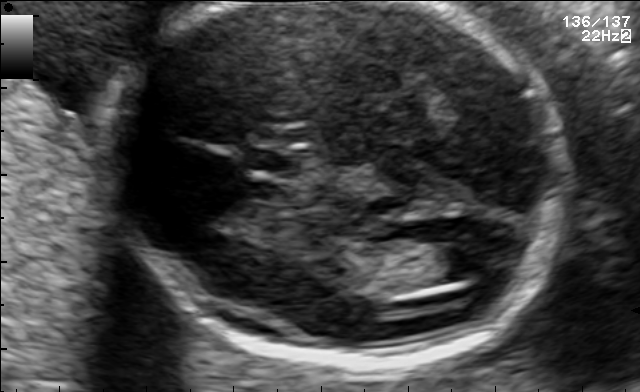
Fetal brain, trans-ventricular plane. Locate the cavum septum pellucidum.

CSP: [240,144,304,181]